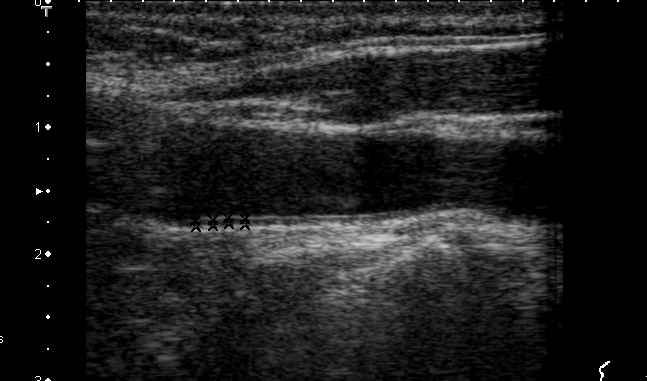
This is a 2D ultrasound frame. Does it show fetal abdomen, fetal brain, fetal femur, fetal thorax, maternal cervix, or other? If it's fetal brain and one of the three standard brain planes (trans-thalamic, trans-cerebellum, trans-ventricular), name which.

Other